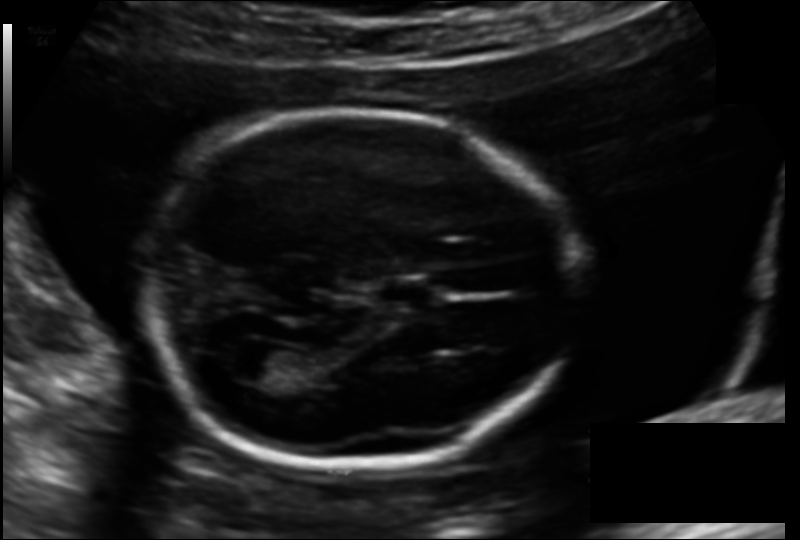
Fetal head ultrasound. Image width: 109.9 mm. Give [x1,y1,x2,y2] bounding boxes for each visible structure among: fetal head, CSP, LV.

Head: [153,114,569,477]
CSP: [378,277,437,304]
Lateral ventricle: [234,349,284,381]